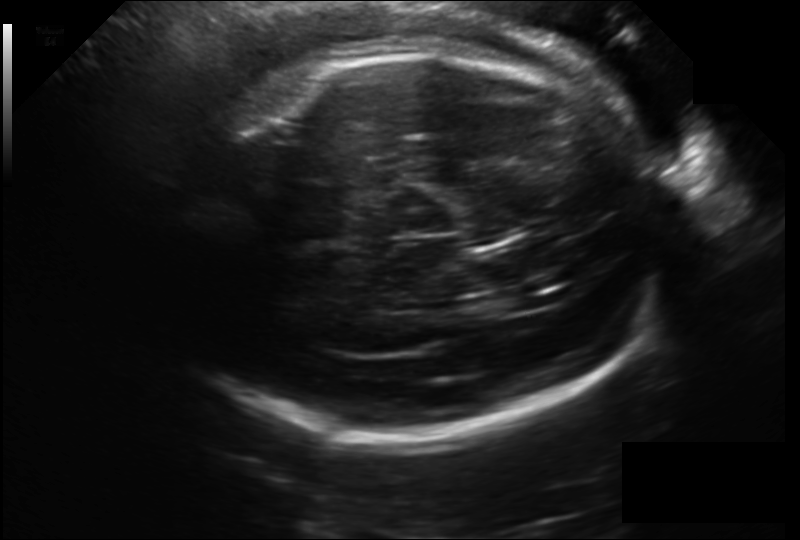
Fetal head ultrasound. Image width: 162.0 mm. Locate the fetal head.

Head: [149,47,669,438]